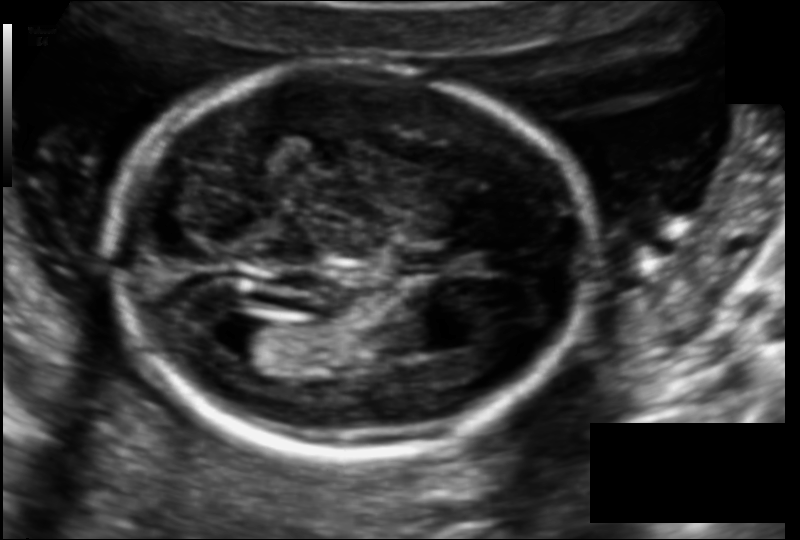
In this fetal head ultrasound, give the bounding box of the cavum septum pellucidum. Image width: 91.5 mm.

[401,253,458,274]